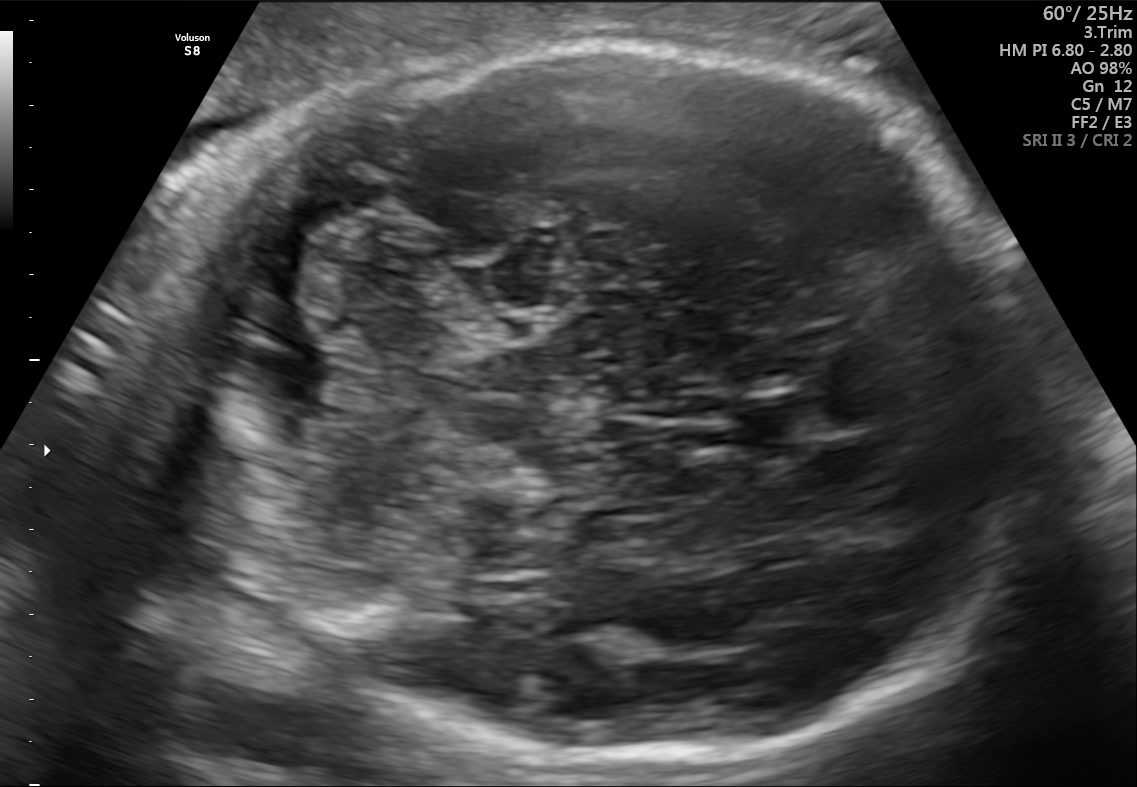
This is a 2D ultrasound frame. Does it show fetal abdomen, fetal brain, fetal femur, fetal thorax, maternal cervix, or other? If it's fetal brain and one of the three standard brain planes (trans-thalamic, trans-cerebellum, trans-ventricular), name which.

Fetal brain (trans-cerebellum plane)